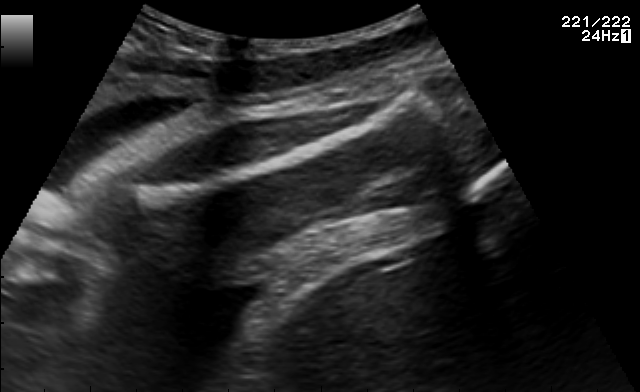
Which standard ultrasound plane is shown: fetal abdomen, fetal brain, fetal femur, fetal thorax, maternal cervix, or other? If it's fetal brain and one of the three standard brain planes (trans-thalamic, trans-cerebellum, trans-ventricular), name which.

Fetal femur